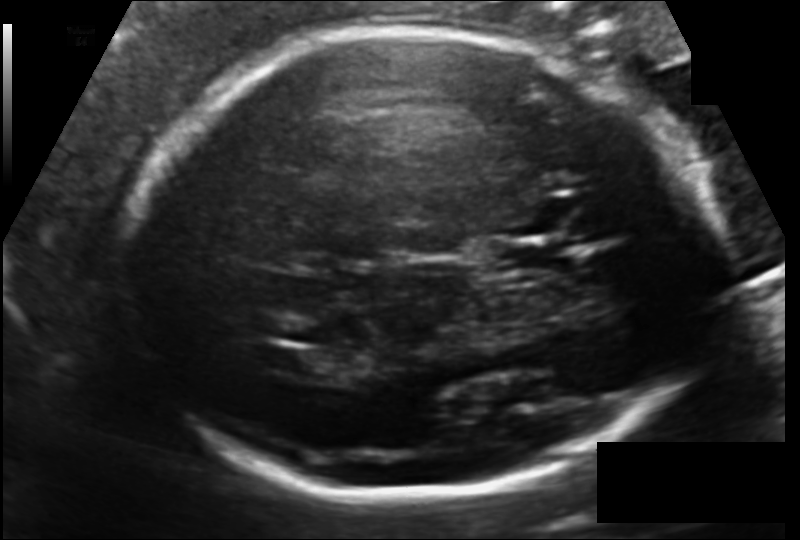
Fetal head ultrasound. Image width: 106.4 mm. Where is the fetal head?

Head bounding box: [115,31,718,494]